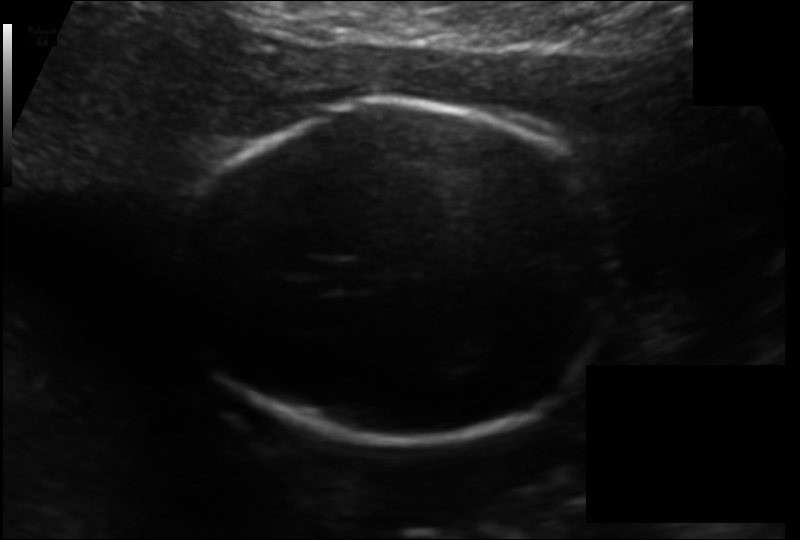
Estimate the fetal head circumference from this 2D ultrasound.

Head circumference: 168.1 mm (image width 106.3 mm).